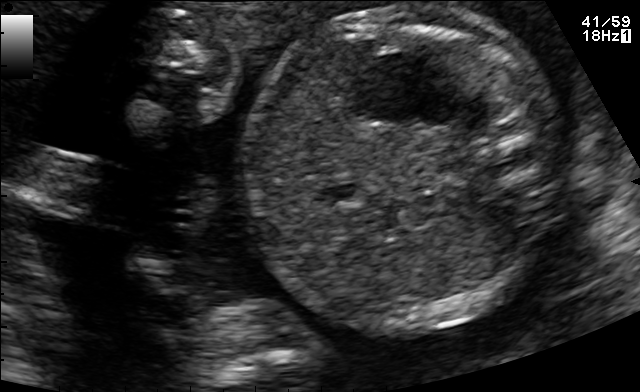
This is a 2D ultrasound frame. Does it show fetal abdomen, fetal brain, fetal femur, fetal thorax, maternal cervix, or other? If it's fetal brain and one of the three standard brain planes (trans-thalamic, trans-cerebellum, trans-ventricular), name which.

Fetal abdomen